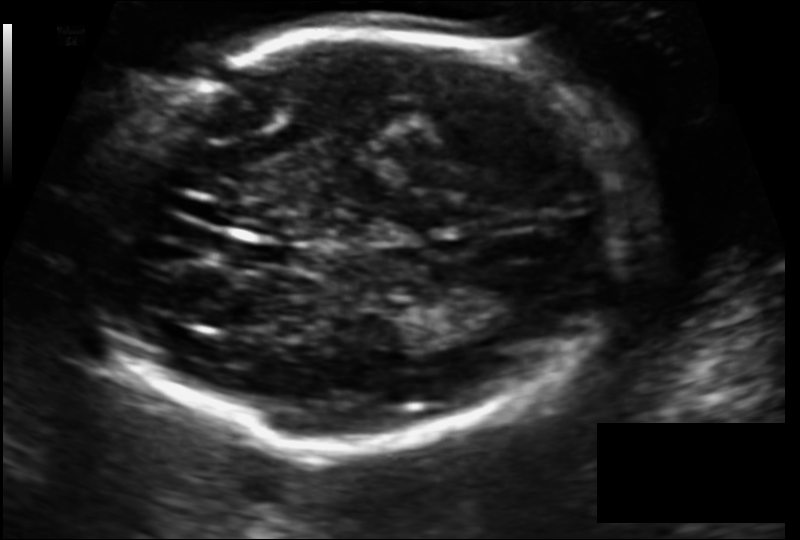
Fetal head ultrasound. Image width: 98.9 mm. Locate the fetal head and, if visible, the cavum septum pellucidum (CSP) and lateral ventricle (LV). Give bounding boxes as [x1,y1,x2,y2].

Head: [89,33,627,444]
Lateral ventricle: [459,261,555,331]